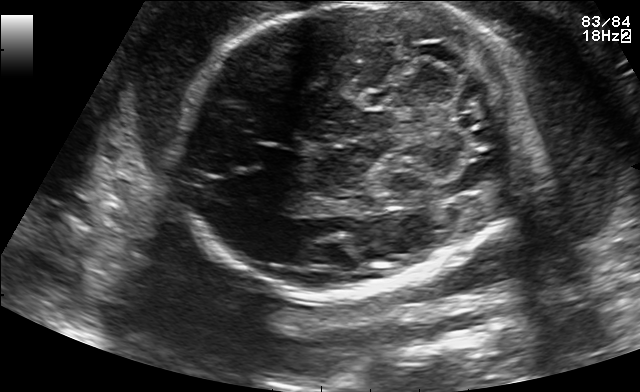
Fetal brain, trans-cerebellum plane. Locate the fetal head and, if visible, the cavum septum pellucidum (CSP) and lateral ventricle (LV). Give bounding boxes as [x1,y1,x2,y2].

Head: [184,1,514,299]